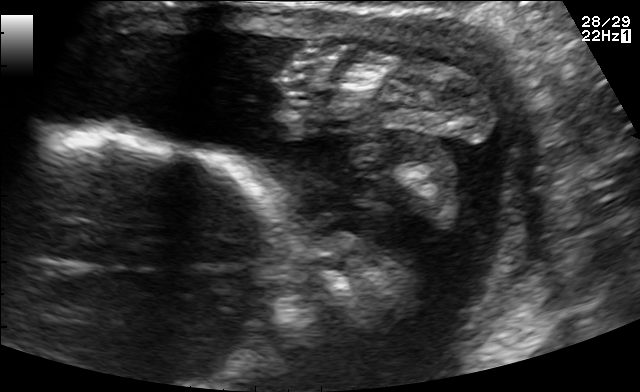
This is a 2D ultrasound frame. Does it show fetal abdomen, fetal brain, fetal femur, fetal thorax, maternal cervix, or other? If it's fetal brain and one of the three standard brain planes (trans-thalamic, trans-cerebellum, trans-ventricular), name which.

Other